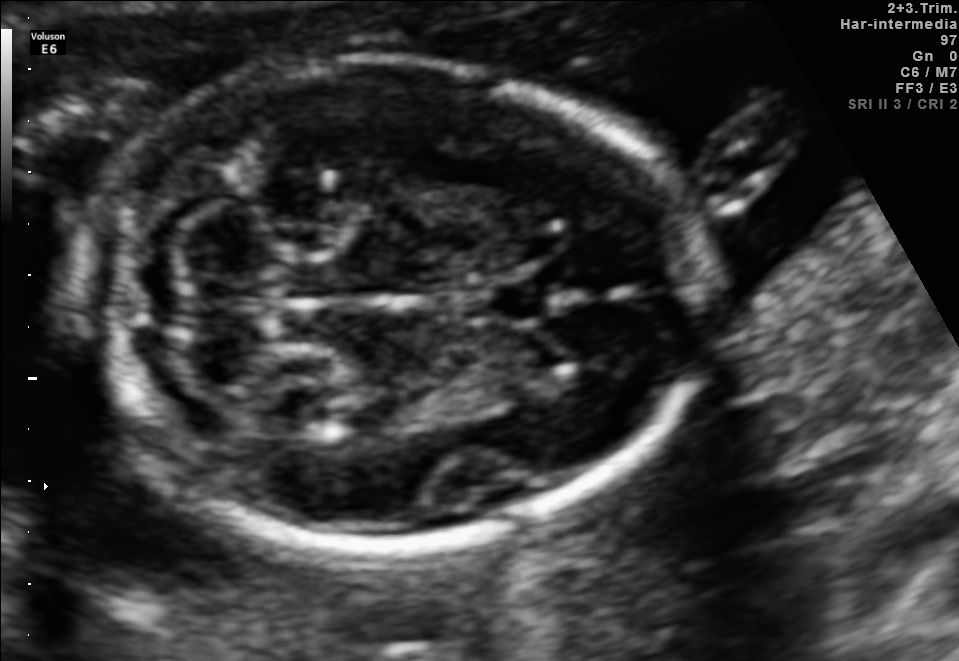
In this fetal brain, trans-cerebellum plane, give the bounding box of the fetal head.

[82,60,701,545]